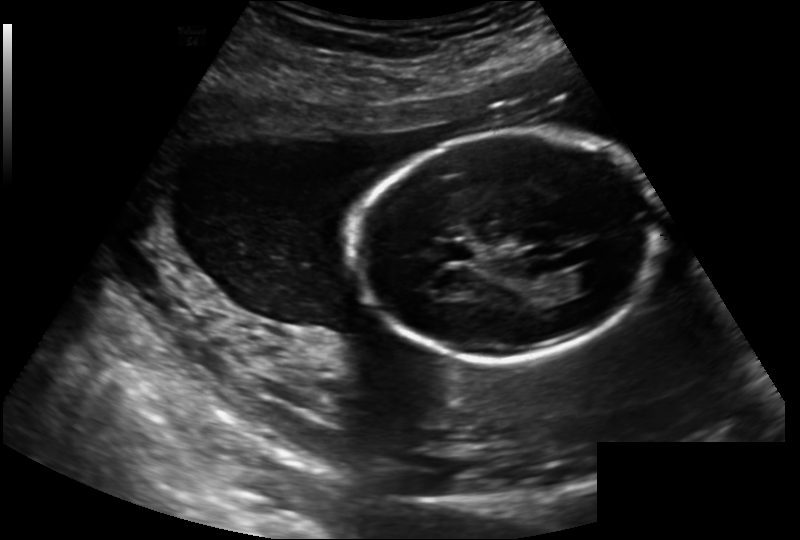
Fetal head ultrasound. Image width: 161.7 mm. Locate the cavum septum pellucidum.

CSP: [431,237,475,265]